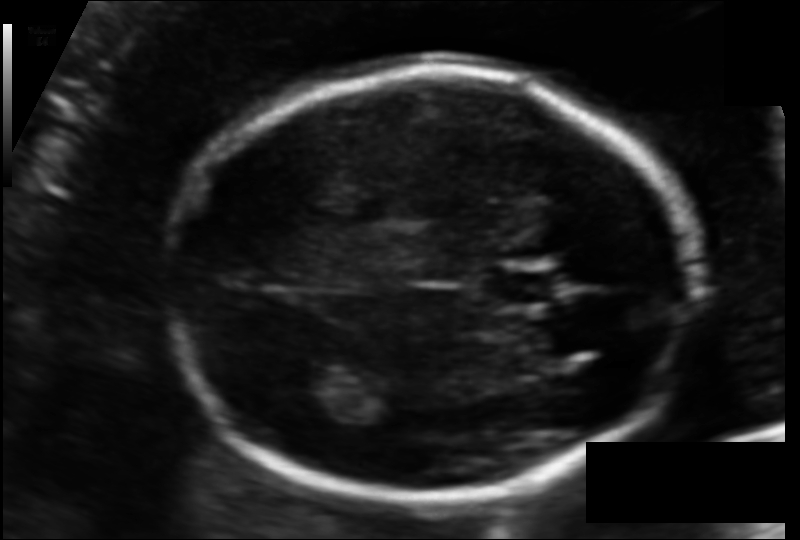
Estimate the fetal head circumference from this 2D ultrasound.

Head circumference: 164.3 mm (image width 86.2 mm).